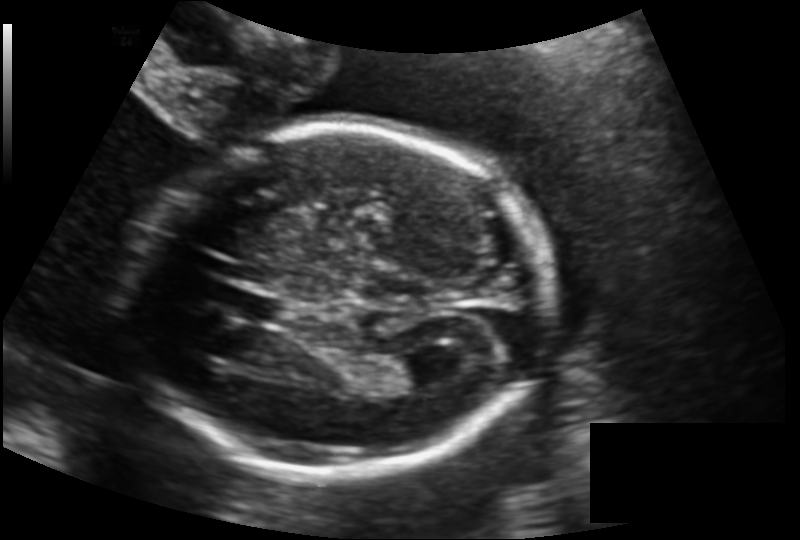
In this fetal head ultrasound, give the bounding box of the fetal head. Image width: 117.2 mm.

[134,125,547,474]